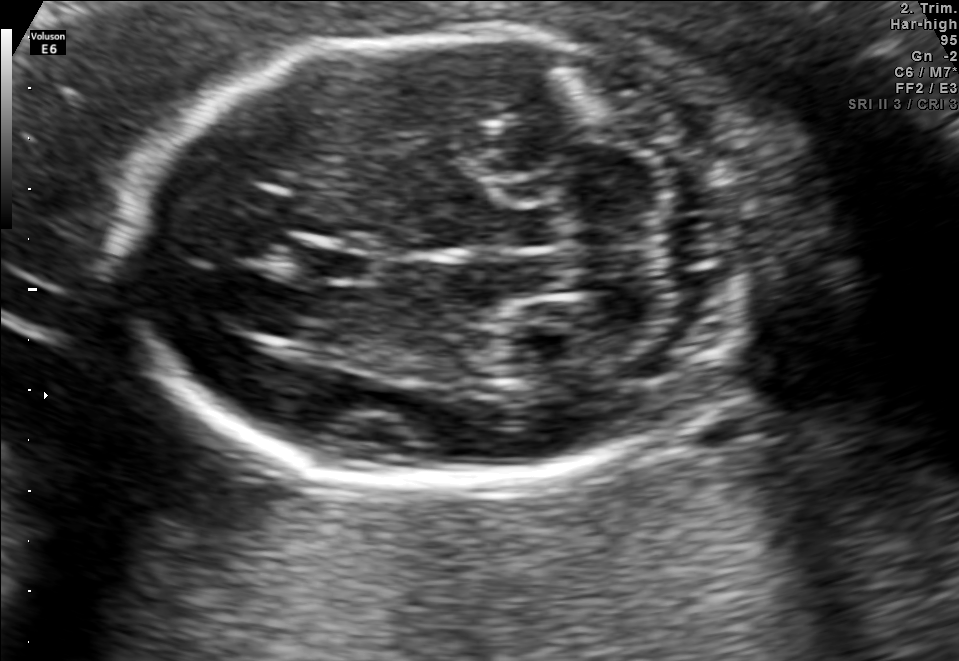
Identify the standard plane in this ultrasound image: fetal abdomen, fetal brain, fetal femur, fetal thorax, maternal cervix, or other. If it's fetal brain and one of the three standard brain planes (trans-thalamic, trans-cerebellum, trans-ventricular), name which.

Fetal brain (trans-cerebellum plane)